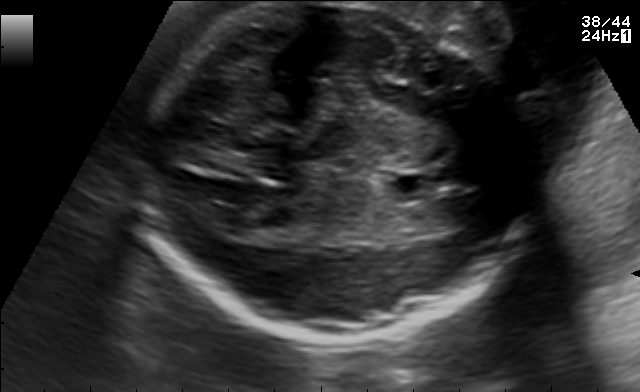
In this fetal brain, trans-ventricular plane, give the bounding box of the fetal head.

[133,7,544,346]